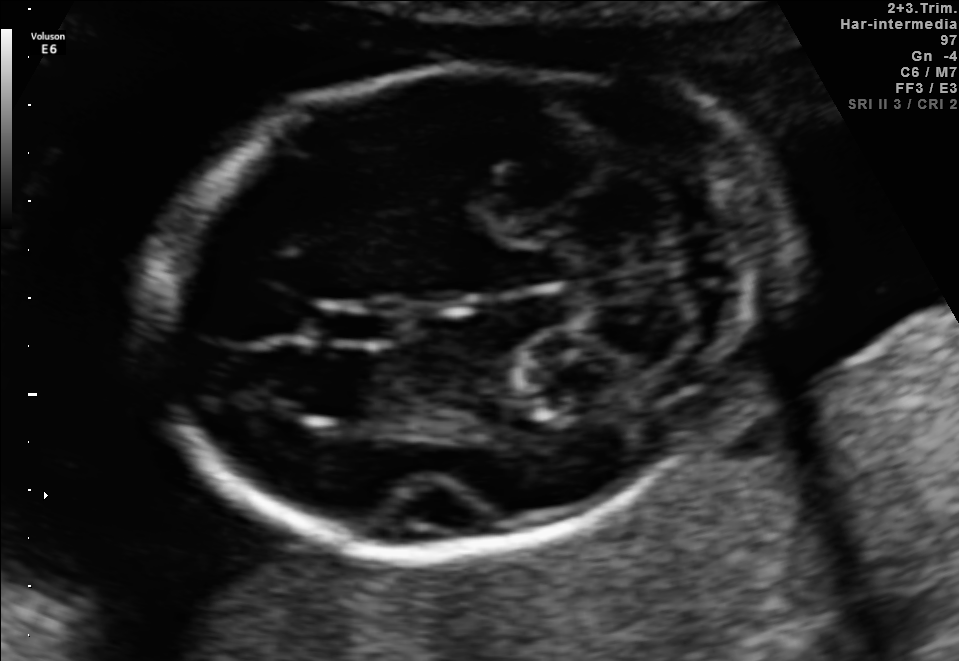
Fetal brain, trans-cerebellum plane. Locate the fetal head and, if visible, the cavum septum pellucidum (CSP) and lateral ventricle (LV). Give bounding boxes as [x1,y1,x2,y2].

Head: [149,61,798,550]
CSP: [320,306,395,343]